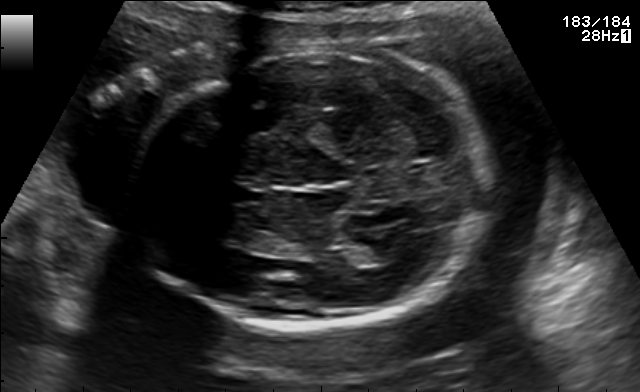
In this fetal brain, trans-thalamic plane, give bounding boxes for the head outline, cavum septum pellucidum (CSP), and lateral ventricle (LV), where visible.

Head: [131,49,495,329]
CSP: [234,187,263,202]
Lateral ventricle: [354,245,396,267]